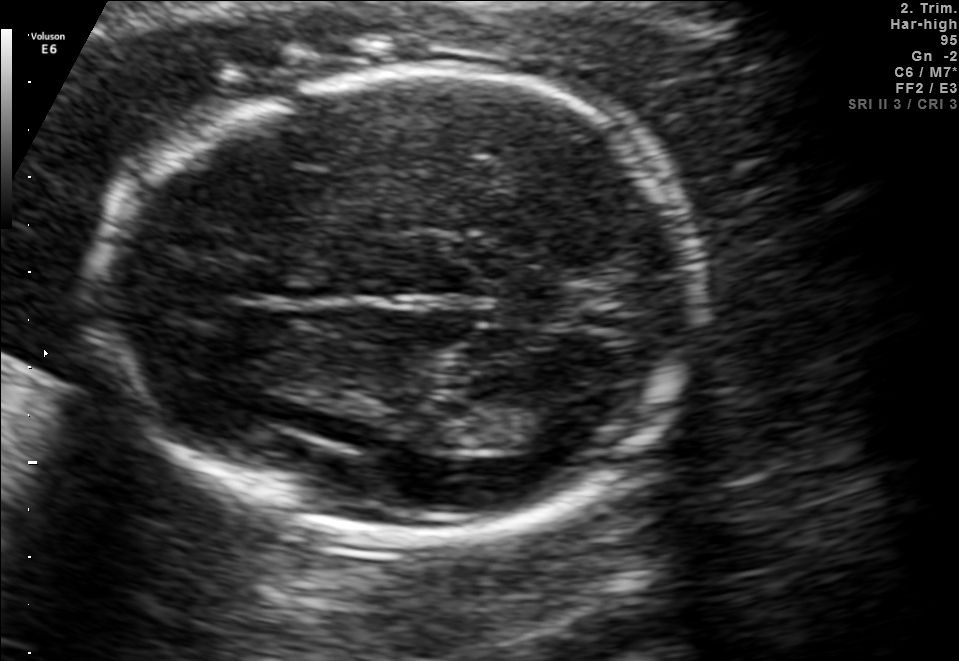
Fetal brain, trans-thalamic plane. Where is the fetal head?

Head bounding box: [117,68,700,531]